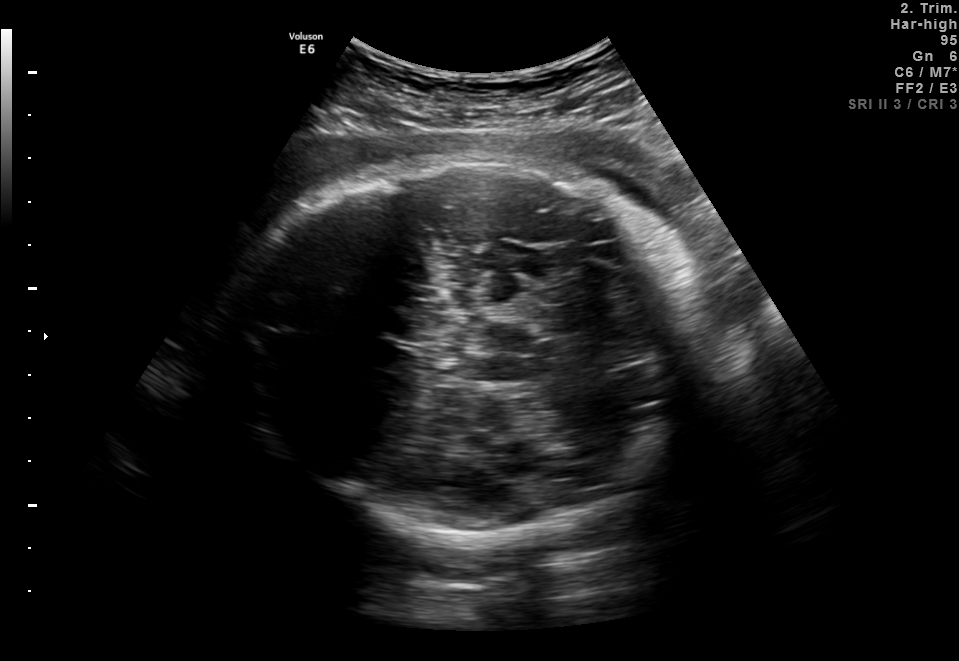
In this fetal brain, trans-thalamic plane, give the bounding box of the fetal head.

[225,158,706,535]